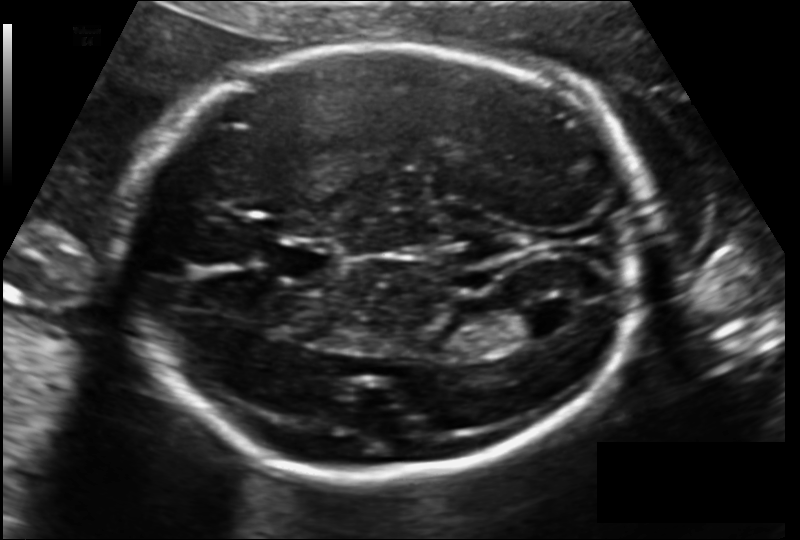
Measure the fetal head circumference shown in this ultrasound image. Image width: 118.5 mm.

Head circumference: 231.2 mm.